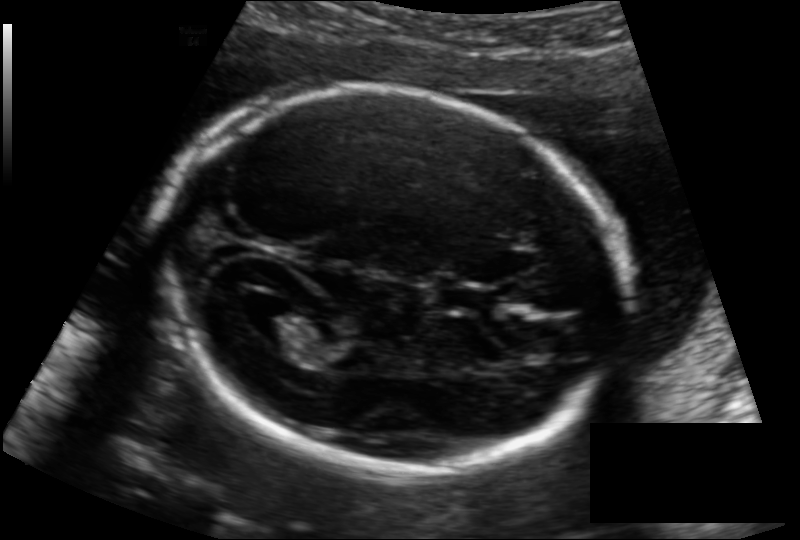
Fetal head ultrasound. Image width: 106.5 mm. Where is the lateral ventricle?

Lateral ventricle bounding box: [240,288,324,363]